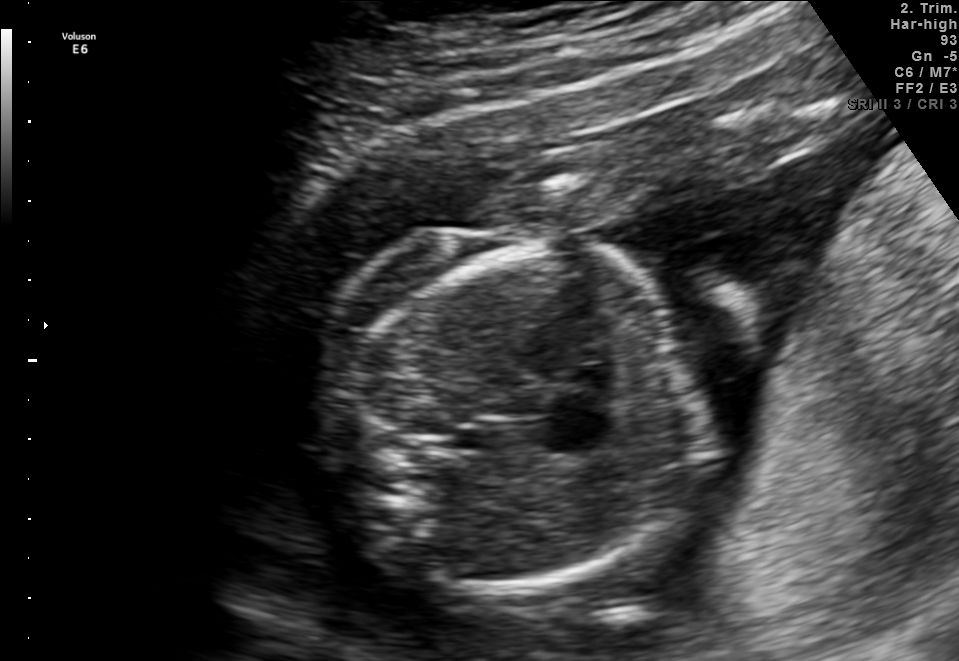
Identify the standard plane in this ultrasound image: fetal abdomen, fetal brain, fetal femur, fetal thorax, maternal cervix, or other. If it's fetal brain and one of the three standard brain planes (trans-thalamic, trans-cerebellum, trans-ventricular), name which.

Fetal thorax